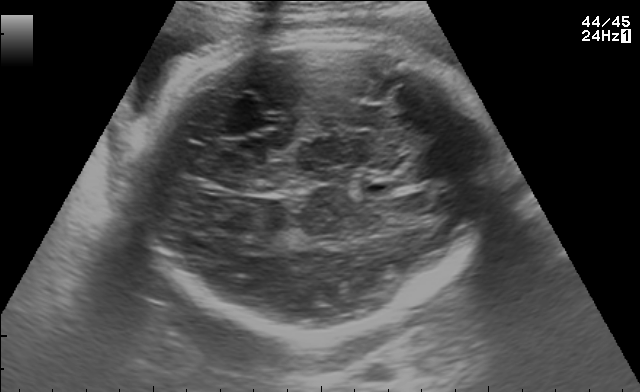
Fetal brain, trans-thalamic plane. Locate the fetal head.

Head: [125,37,489,333]